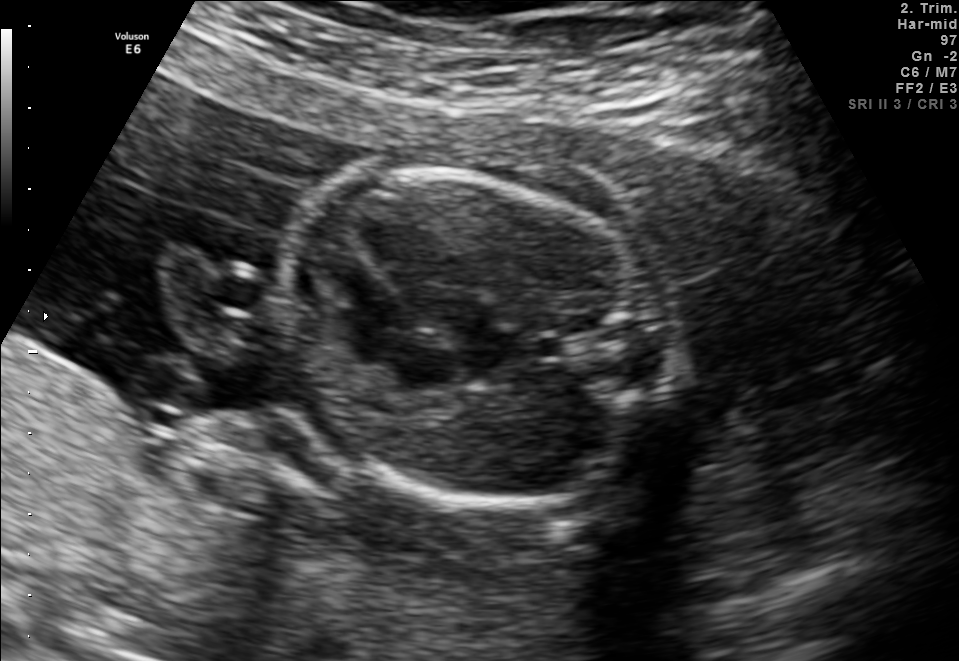
Identify the standard plane in this ultrasound image: fetal abdomen, fetal brain, fetal femur, fetal thorax, maternal cervix, or other. If it's fetal brain and one of the three standard brain planes (trans-thalamic, trans-cerebellum, trans-ventricular), name which.

Fetal thorax